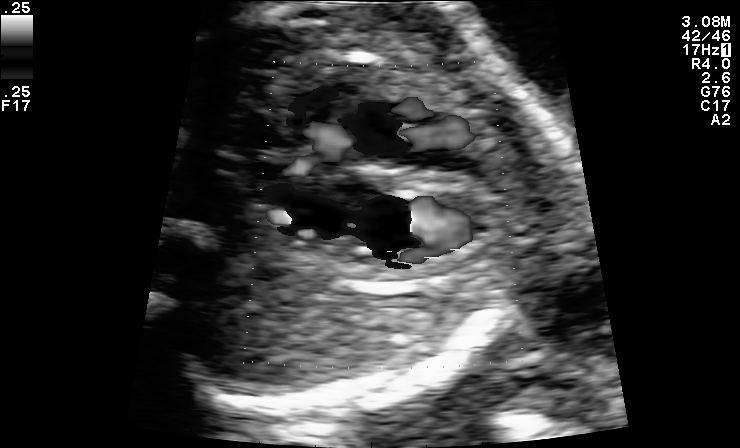
Classify this ultrasound image as one of these — fetal abdomen, fetal brain, fetal femur, fetal thorax, maternal cervix, or other. If it's fetal brain and one of the three standard brain planes (trans-thalamic, trans-cerebellum, trans-ventricular), name which.

Other